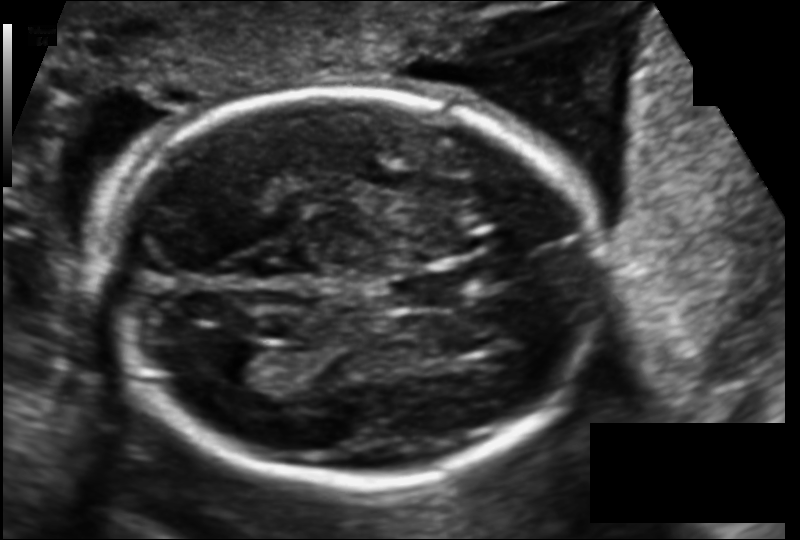
Fetal head ultrasound. Image width: 104.3 mm. Give [x1,y1,x2,y2] bounding boxes for each visible structure among: fetal head, CSP, LV.

Head: [108,87,604,485]
CSP: [386,266,466,313]
Lateral ventricle: [208,339,276,390]